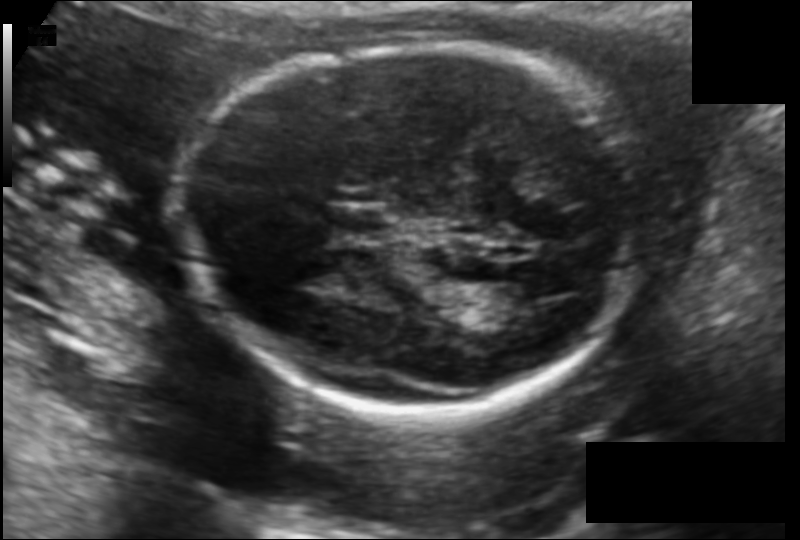
Fetal head ultrasound. Image width: 98.5 mm. Locate the fetal head and, if visible, the cavum septum pellucidum (CSP) and lateral ventricle (LV). Give bounding boxes as [x1,y1,x2,y2].

Head: [186,46,634,414]
CSP: [331,207,387,241]